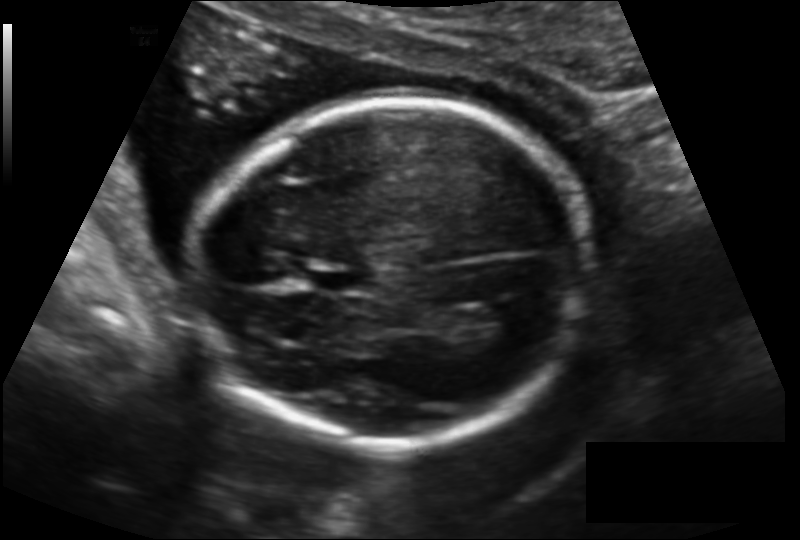
Fetal head ultrasound. Image width: 111.8 mm. Locate the lateral ventricle.

Lateral ventricle: [472,298,533,340]